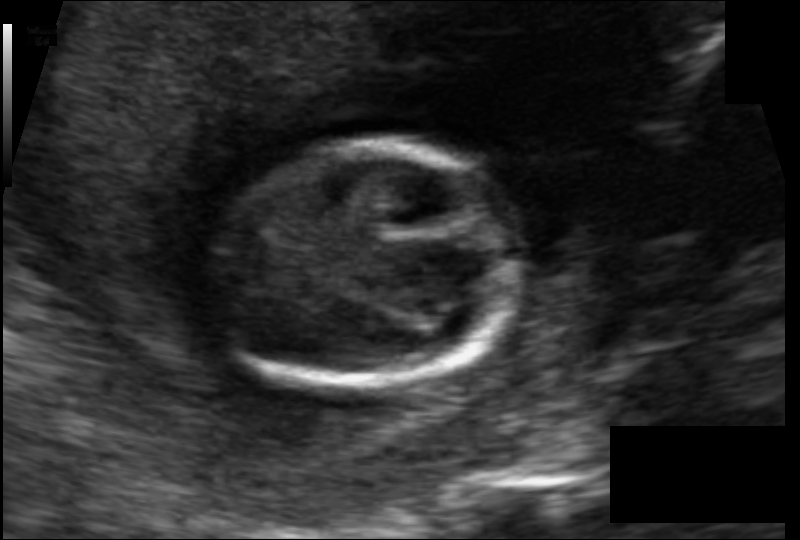
Measure the fetal head circumference shown in this ultrasound image. Image width: 70.6 mm.

Head circumference: 80.3 mm.